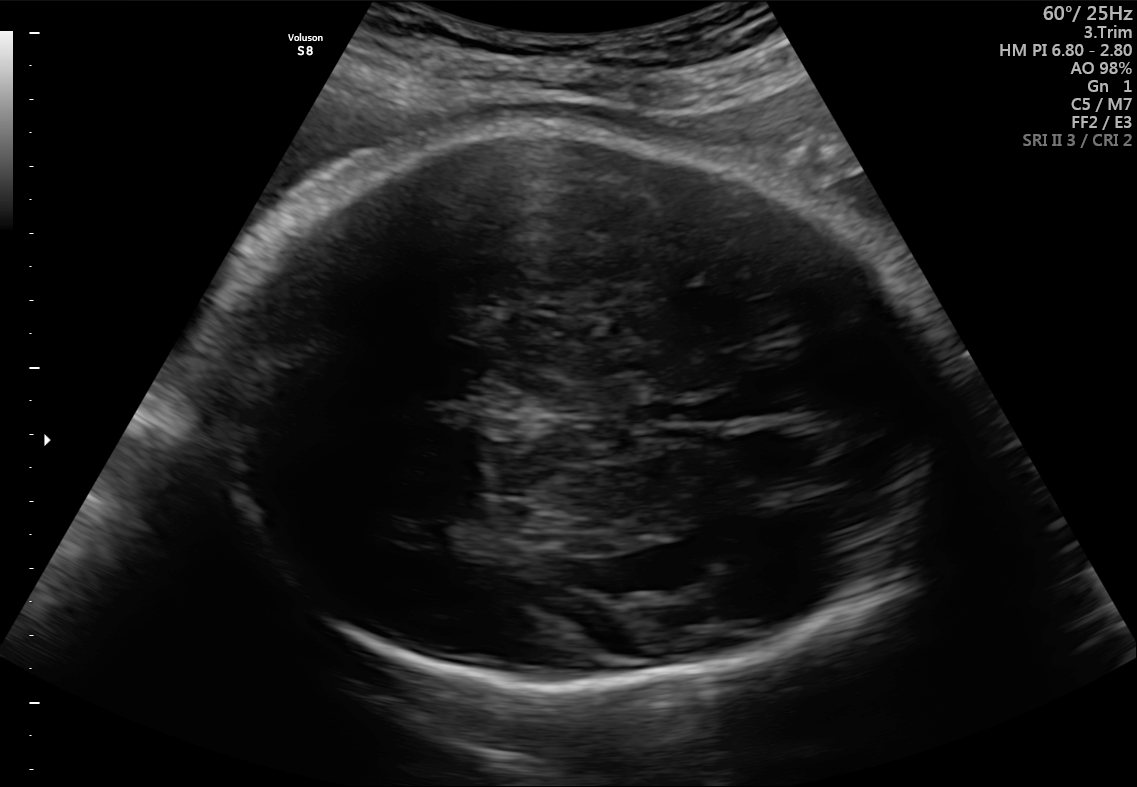
In this fetal brain, trans-thalamic plane, give the bounding box of the fetal head.

[226,127,927,693]